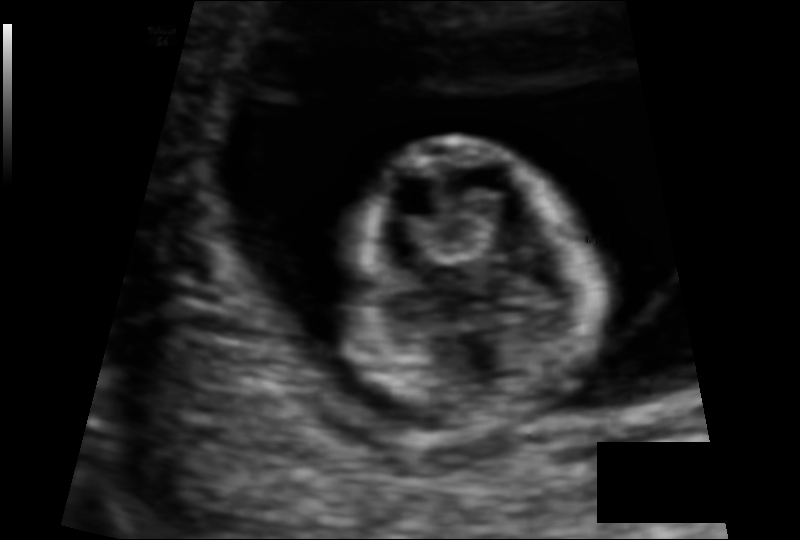
Estimate the fetal head circumference from this 2D ultrasound. Image width: 70.2 mm.

Head circumference: 72.1 mm.